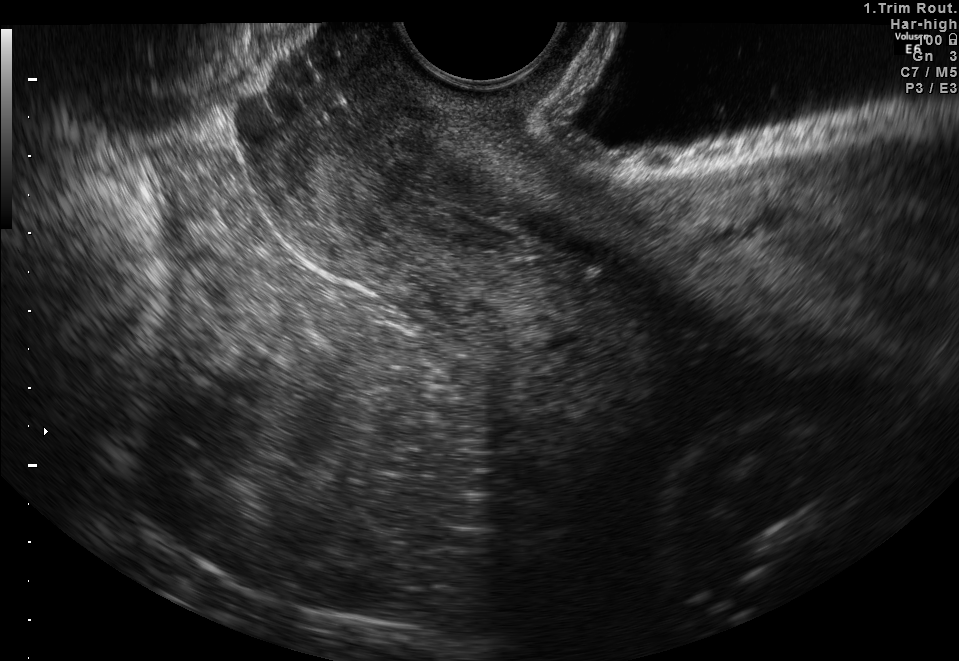
Classify this ultrasound image as one of these — fetal abdomen, fetal brain, fetal femur, fetal thorax, maternal cervix, or other. If it's fetal brain and one of the three standard brain planes (trans-thalamic, trans-cerebellum, trans-ventricular), name which.

Maternal cervix